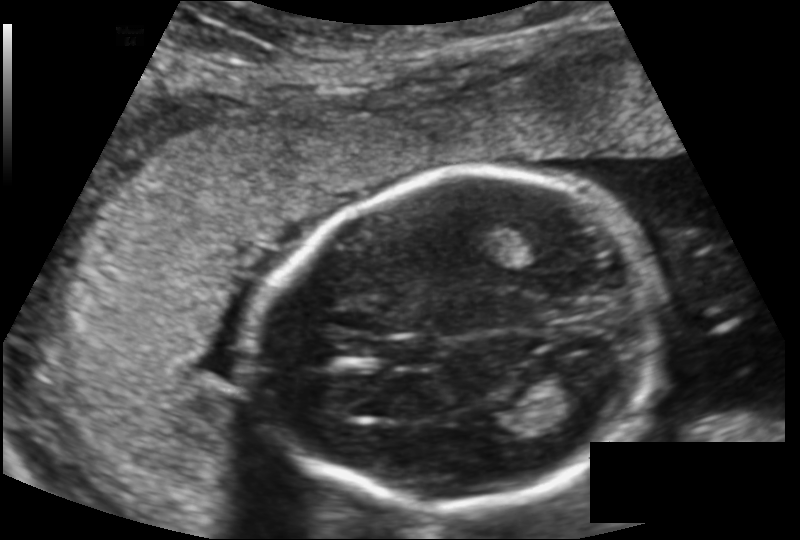
Fetal head ultrasound. Image width: 119.2 mm. Where is the cavum septum pellucidum?

CSP bounding box: [384,334,443,369]